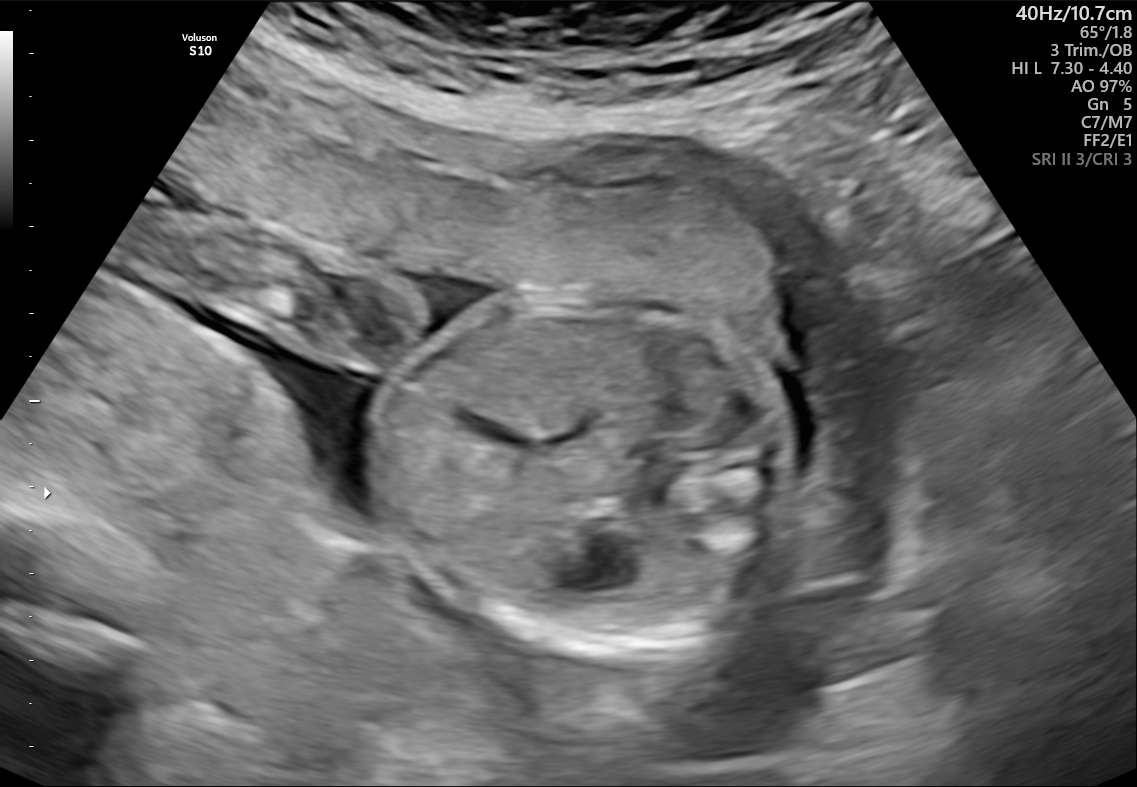
This is a 2D ultrasound frame. Does it show fetal abdomen, fetal brain, fetal femur, fetal thorax, maternal cervix, or other? If it's fetal brain and one of the three standard brain planes (trans-thalamic, trans-cerebellum, trans-ventricular), name which.

Fetal abdomen